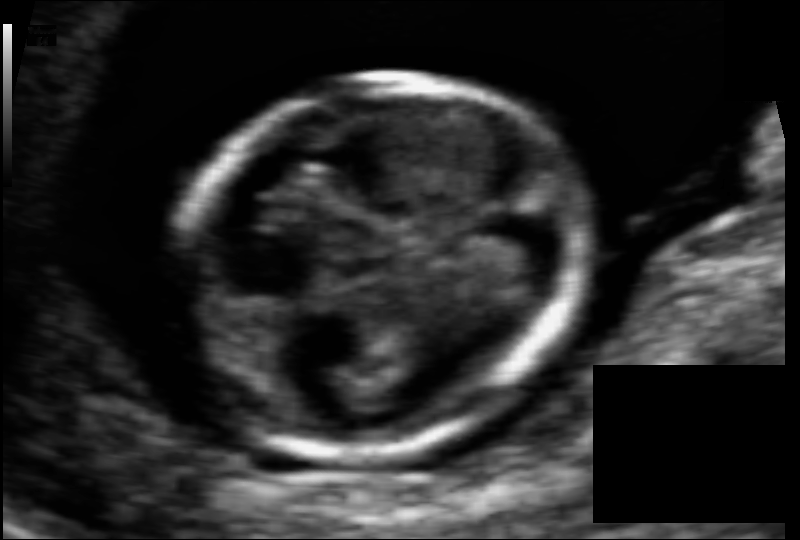
In this fetal head ultrasound, give bounding boxes for the head outline, cavum septum pellucidum (CSP), and lateral ventricle (LV), where visible. Image width: 43.2 mm.

Head: [173,74,583,458]